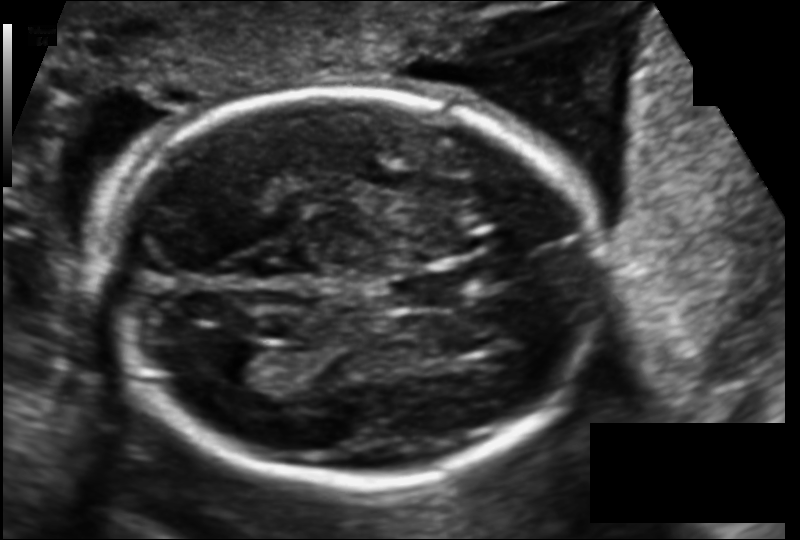
In this fetal head ultrasound, give the bounding box of the fetal head. Image width: 104.3 mm.

[108,87,604,485]